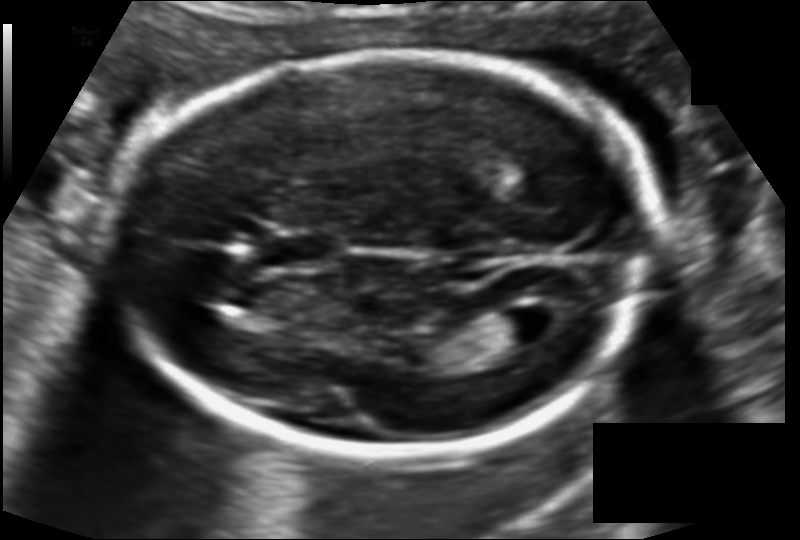
Fetal head ultrasound. Image width: 92.2 mm. Locate the fetal head.

Head: [108,53,653,451]